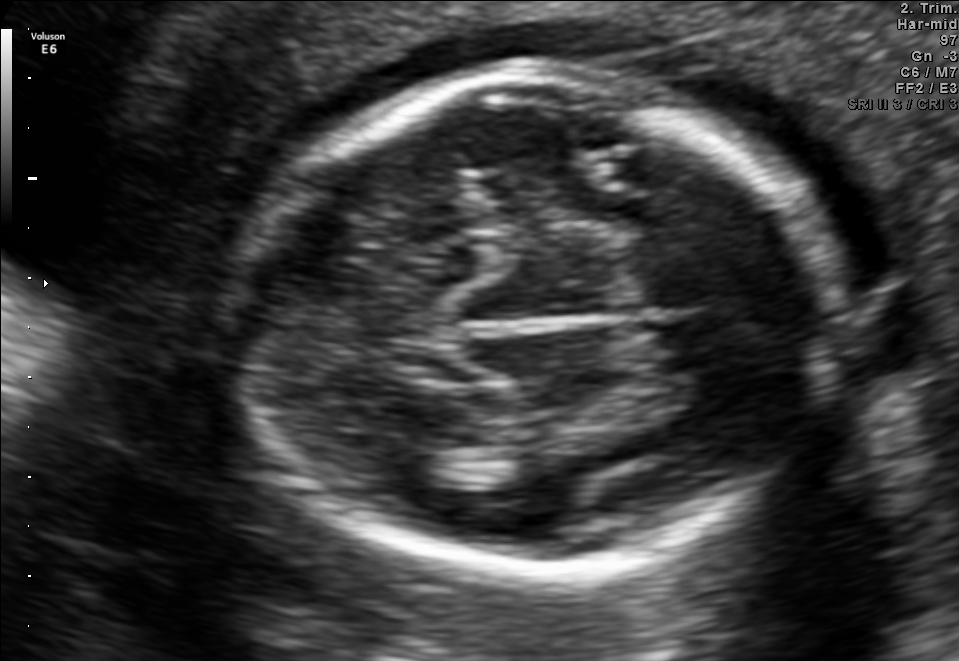
Fetal brain, trans-thalamic plane. Locate the fetal head and, if visible, the cavum septum pellucidum (CSP) and lateral ventricle (LV). Give bounding boxes as [x1,y1,x2,y2].

Head: [233,78,838,569]